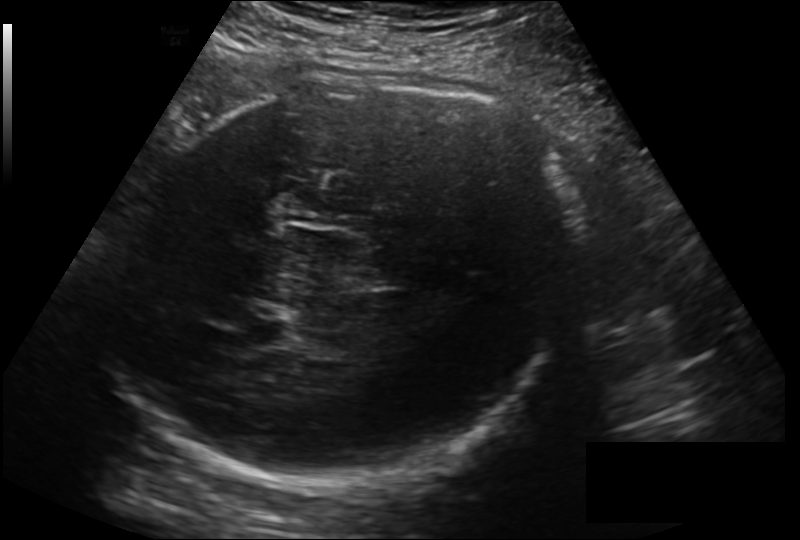
Estimate the fetal head circumference from this 2D ultrasound.

Head circumference: 299.2 mm (image width 168.5 mm).